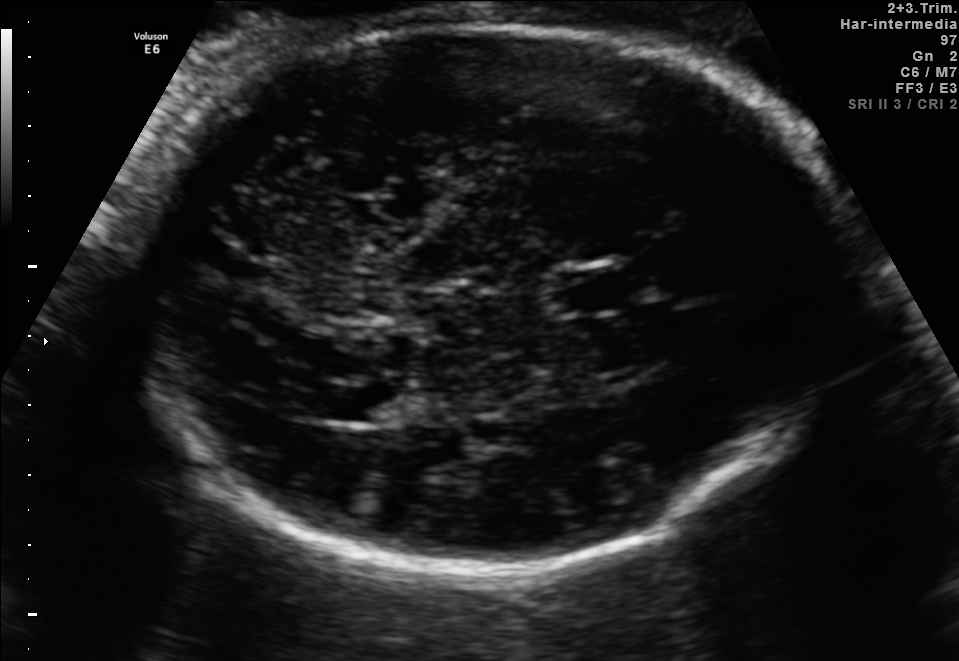
In this fetal brain, trans-thalamic plane, give bounding boxes for the head outline, cavum septum pellucidum (CSP), and lateral ventricle (LV), where visible.

Head: [135,26,852,569]
CSP: [555,264,633,312]
Lateral ventricle: [305,383,391,424]